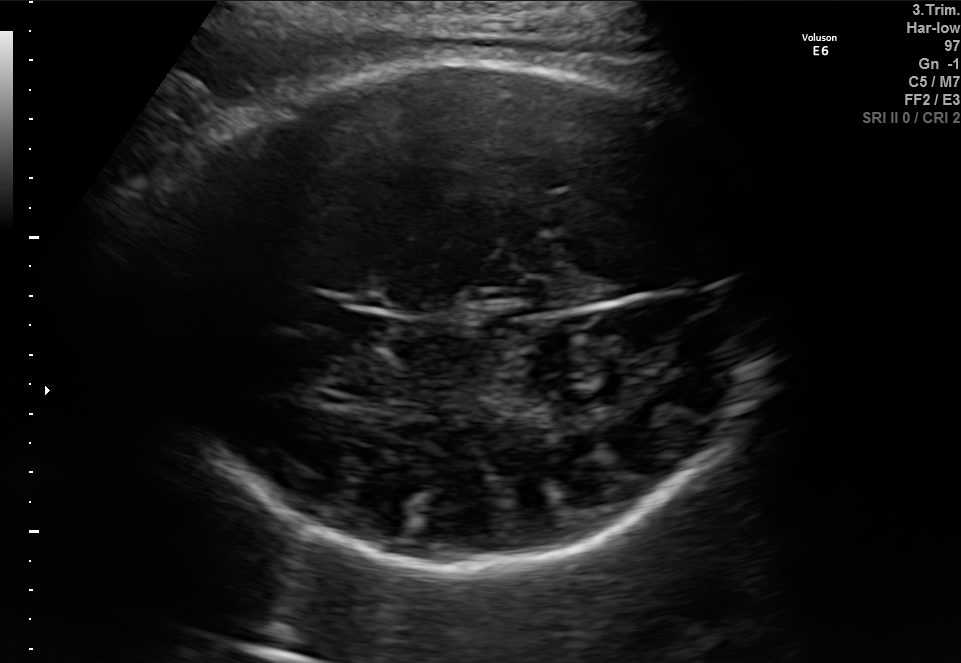
Fetal brain, trans-thalamic plane. Where is the fetal head?

Head bounding box: [143,63,782,566]